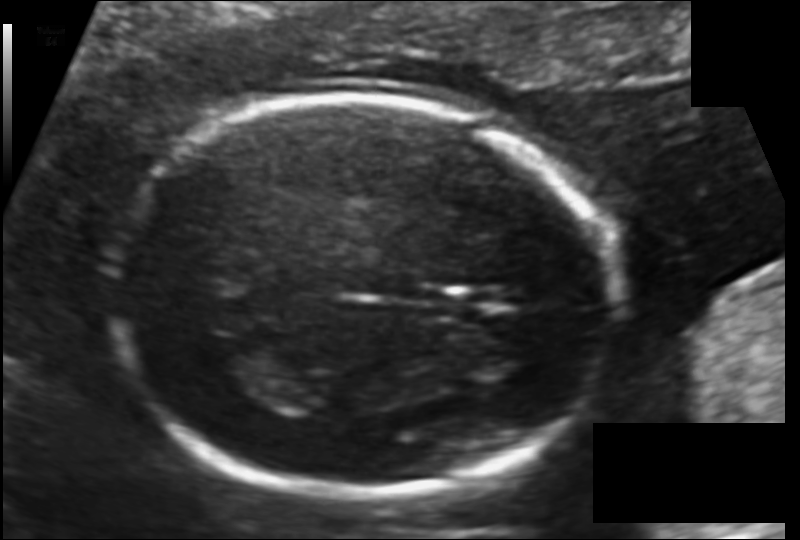
What is the fetal head circumference? Image width is 92.9 mm.

171.5 mm